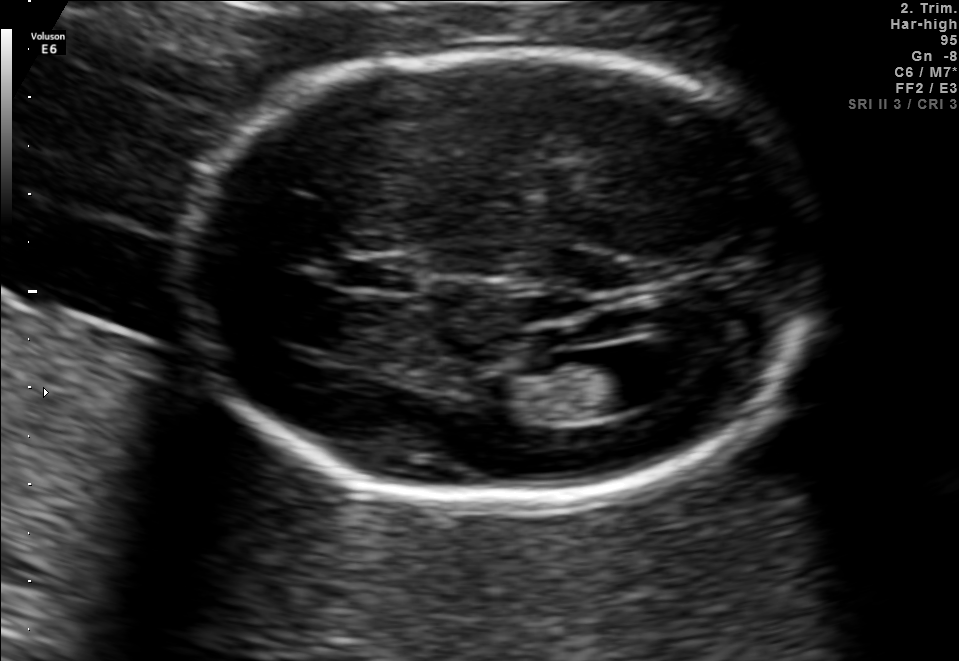
In this fetal brain, trans-ventricular plane, give the bounding box of the cavum septum pellucidum.

[326,251,429,300]